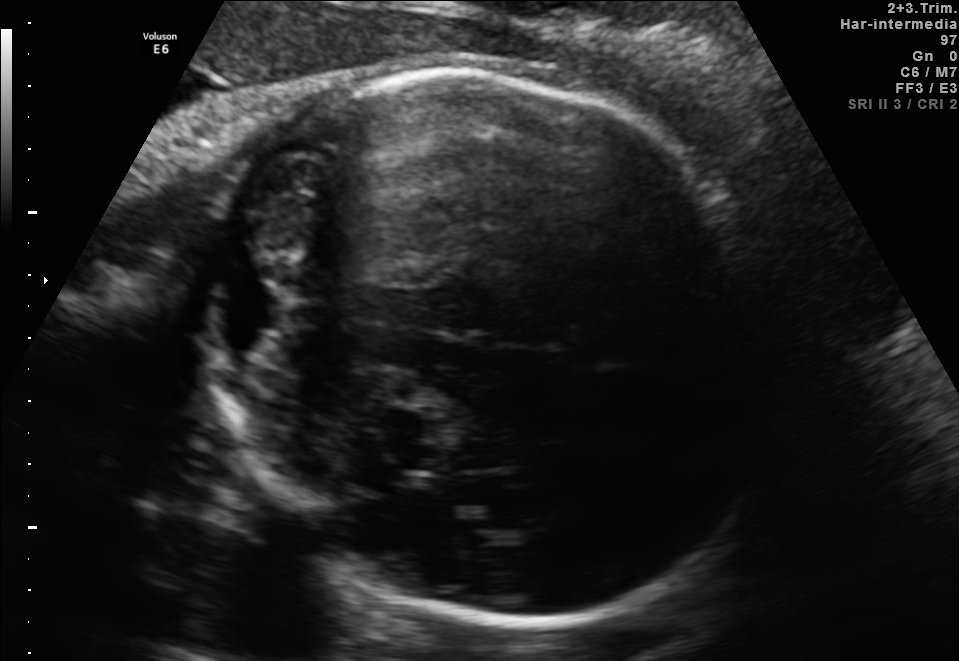
Fetal brain, trans-cerebellum plane. Give [x1,y1,x2,y2] bounding boxes for each visible structure among: fetal head, CSP, LV.

Head: [209,73,772,626]